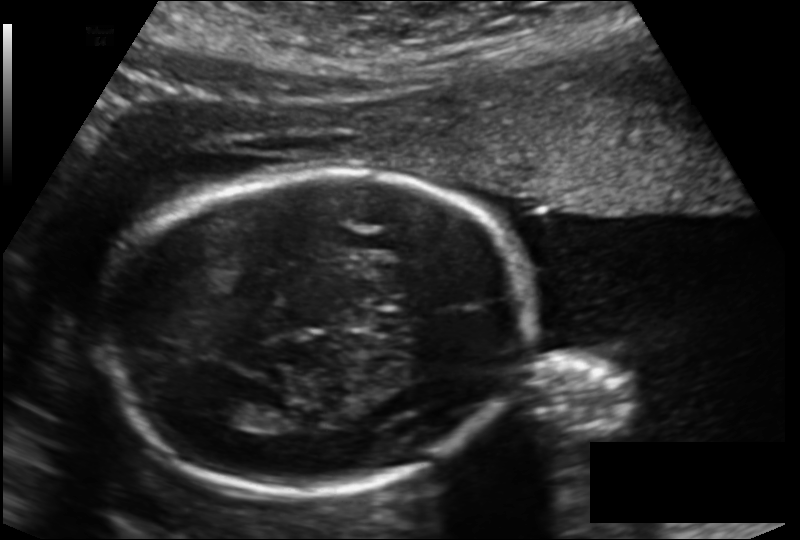
What is the fetal head circumference? Image width is 123.8 mm.

183.0 mm